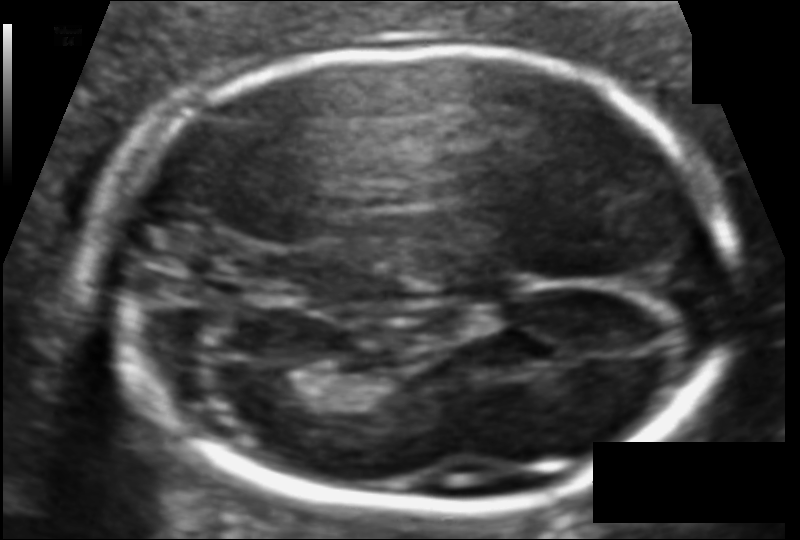
Fetal head ultrasound. Image width: 76.5 mm. Locate the lateral ventricle.

Lateral ventricle: [260,365,324,410]